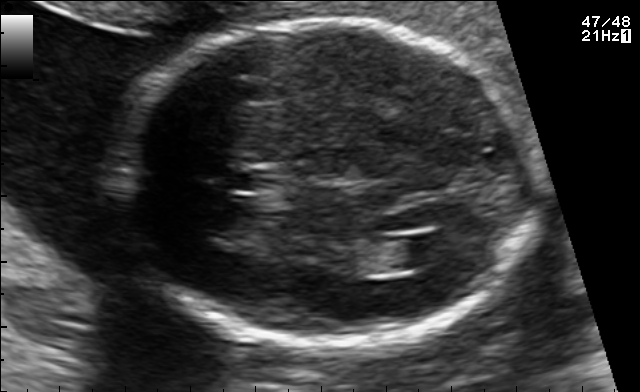
Fetal brain, trans-ventricular plane. Give [x1,y1,x2,y2] bounding boxes for each visible structure among: fetal head, CSP, LV.

Head: [109,15,545,353]
CSP: [231,169,273,191]
Lateral ventricle: [392,230,453,269]